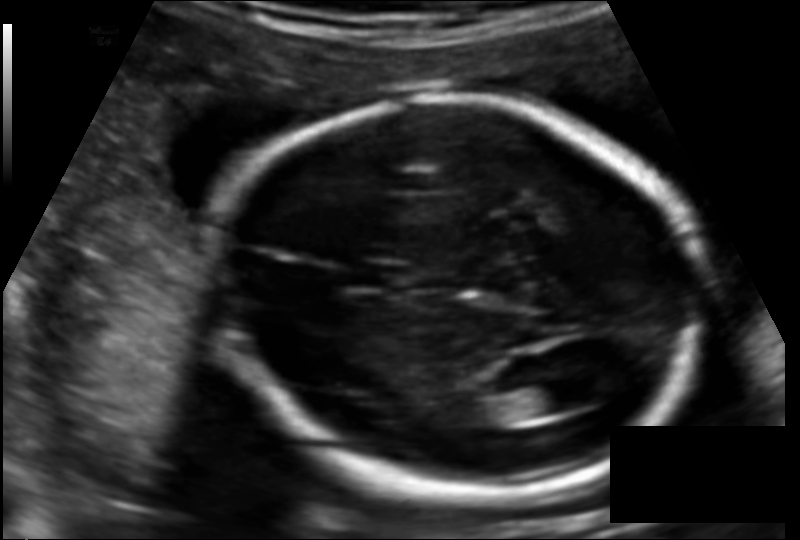
In this fetal head ultrasound, give bounding boxes for the head outline, cavum septum pellucidum (CSP), and lateral ventricle (LV), where visible. Image width: 99.4 mm.

Head: [214,97,705,495]
CSP: [344,260,403,290]
Lateral ventricle: [501,375,579,424]